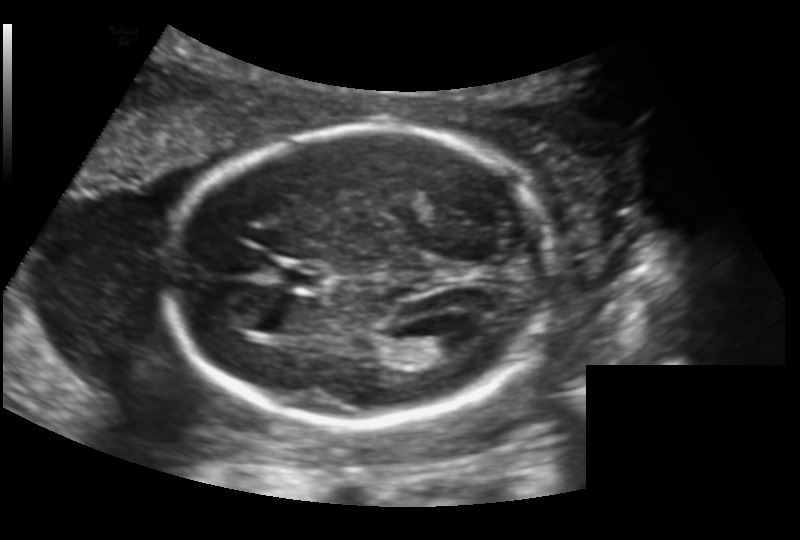
What is the fetal head circumference? Image width is 125.0 mm.

175.8 mm